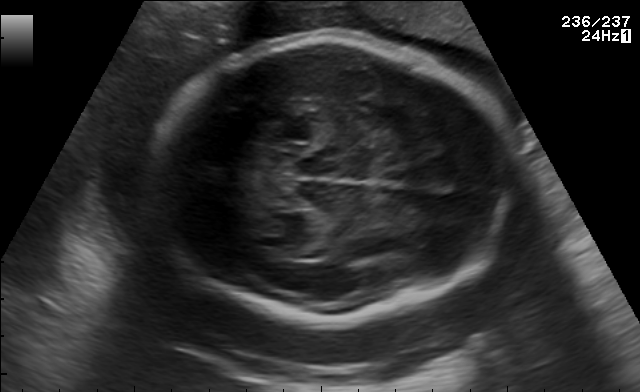
Fetal brain, trans-thalamic plane. Locate the fetal head and, if visible, the cavum septum pellucidum (CSP) and lateral ventricle (LV). Give bounding boxes as [x1,y1,x2,y2].

Head: [154,35,498,317]